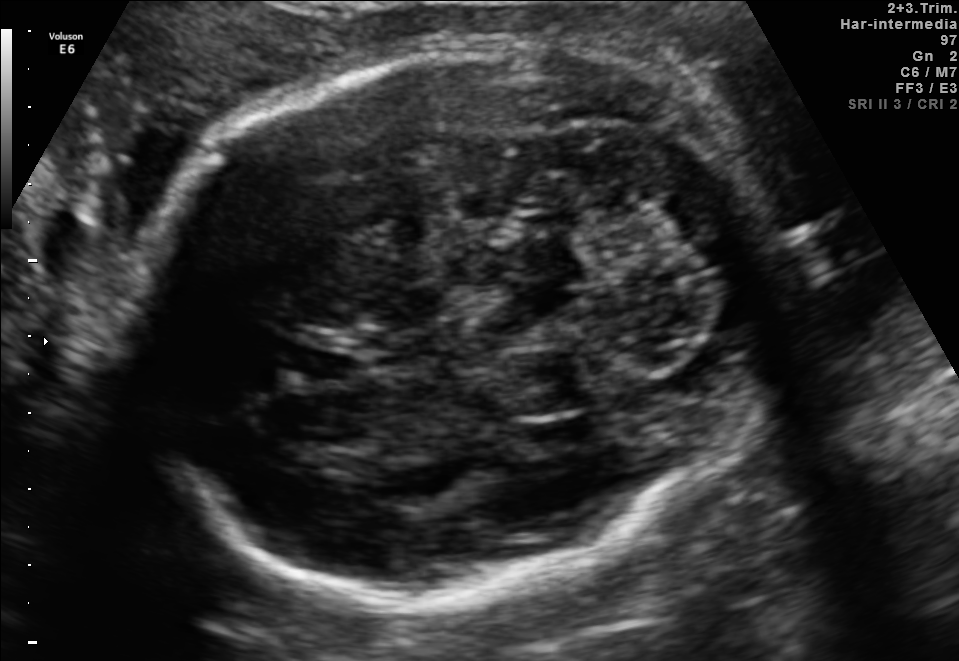
In this fetal brain, trans-cerebellum plane, give bounding boxes for the head outline, cavum septum pellucidum (CSP), and lateral ventricle (LV), where visible.

Head: [131,42,780,585]
CSP: [285,337,367,389]